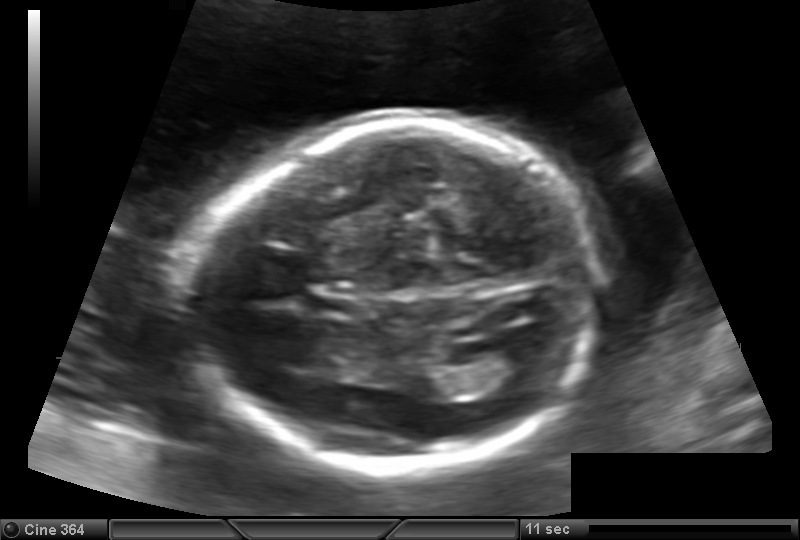
From this fetal ultrasound, estimate the head circumference (image width 115.2 mm).

Head circumference: 178.3 mm.